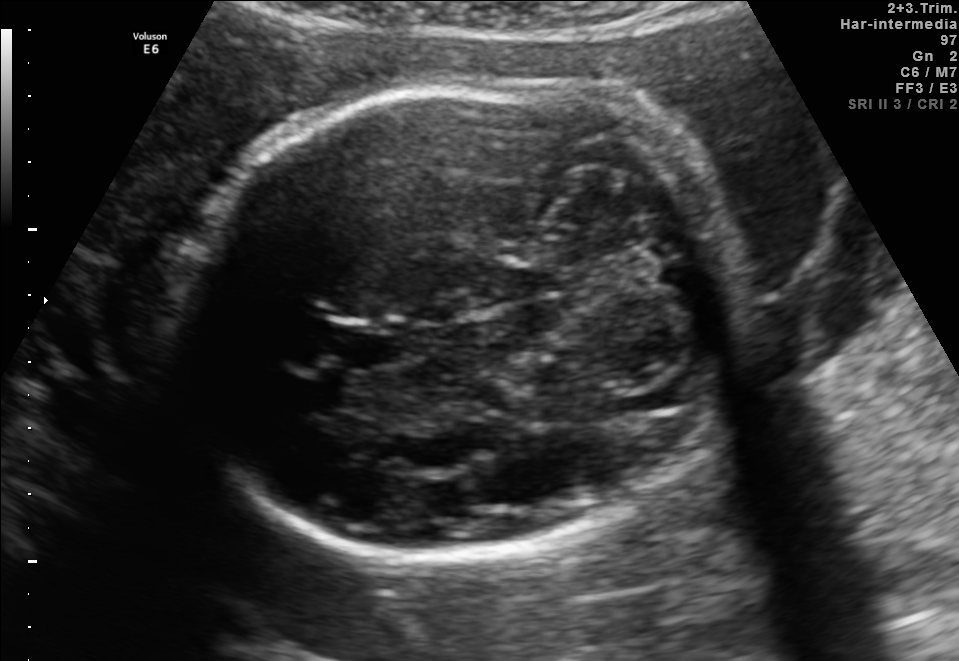
Fetal brain, trans-cerebellum plane. Give [x1,y1,x2,y2] bounding boxes for each visible structure among: fetal head, CSP, LV.

Head: [174,77,739,558]
CSP: [317,318,397,371]